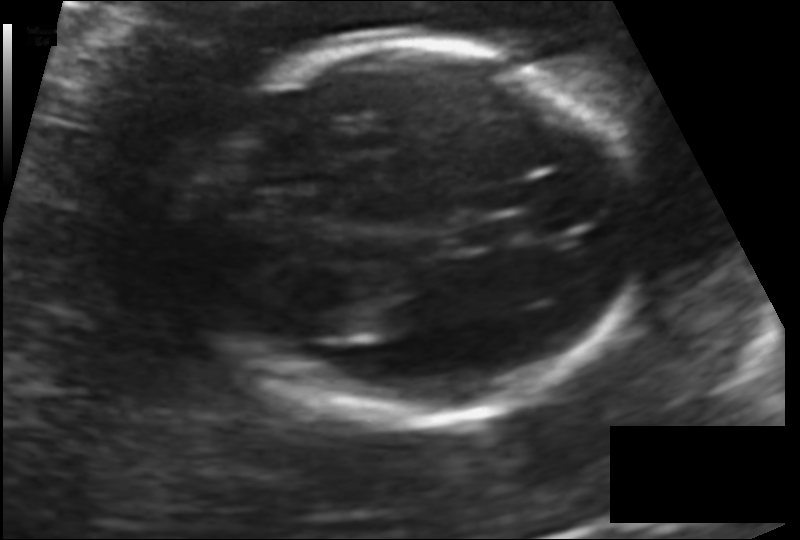
Estimate the fetal head circumference from this 2D ultrasound. Image width: 104.5 mm.

Head circumference: 173.2 mm.